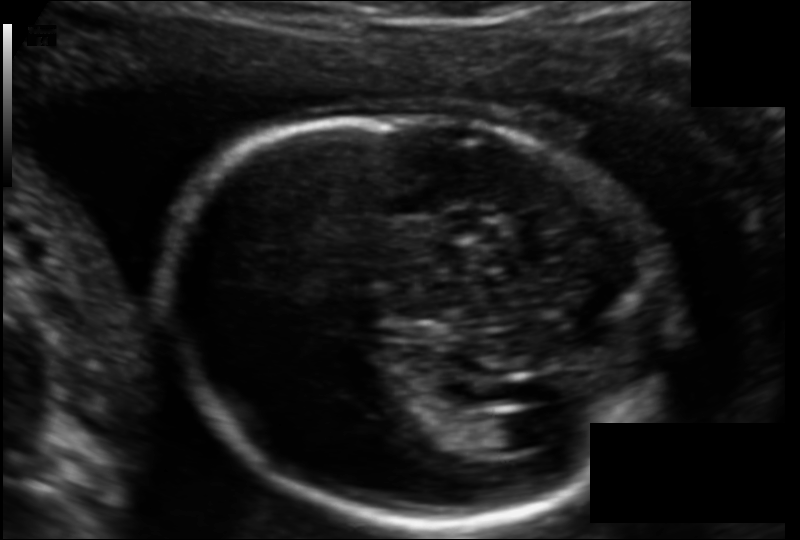
Estimate the fetal head circumference from this 2D ultrasound.

Head circumference: 180.8 mm (image width 98.5 mm).